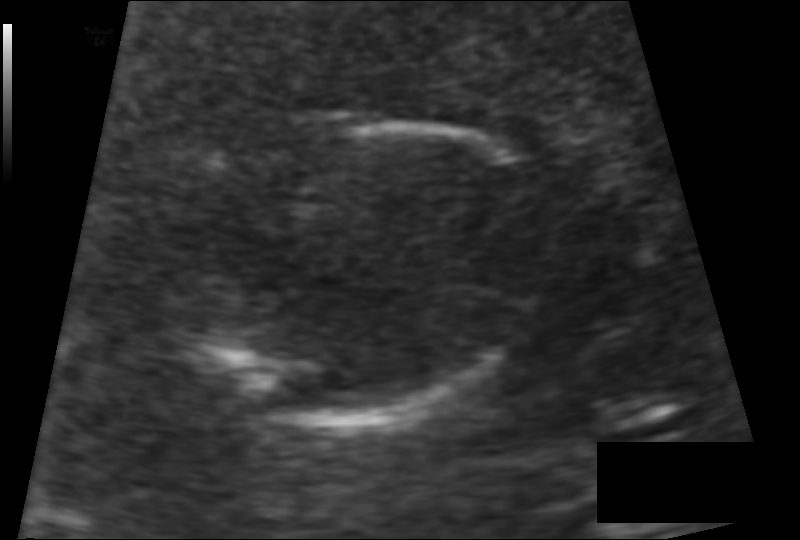
Estimate the fetal head circumference from this 2D ultrasound. Image width: 74.1 mm.

Head circumference: 97.0 mm.